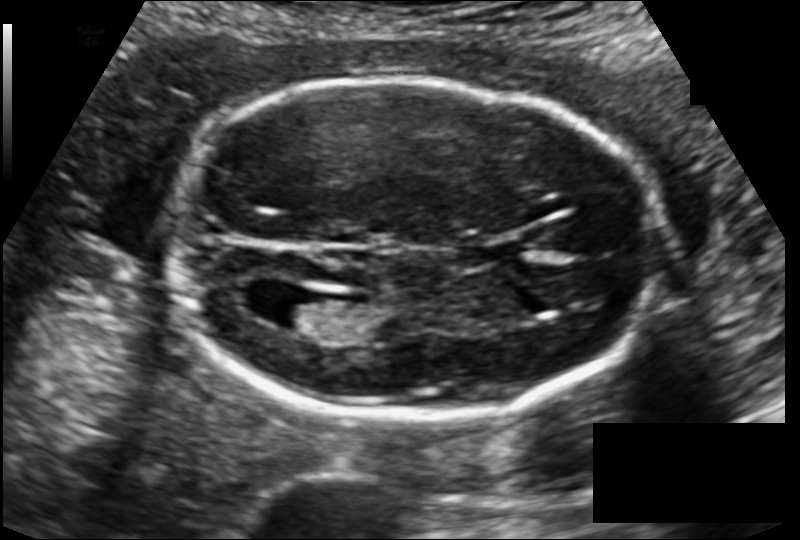
In this fetal head ultrasound, give the bounding box of the cavum septum pellucidum. Image width: 103.4 mm.

[462,231,528,271]